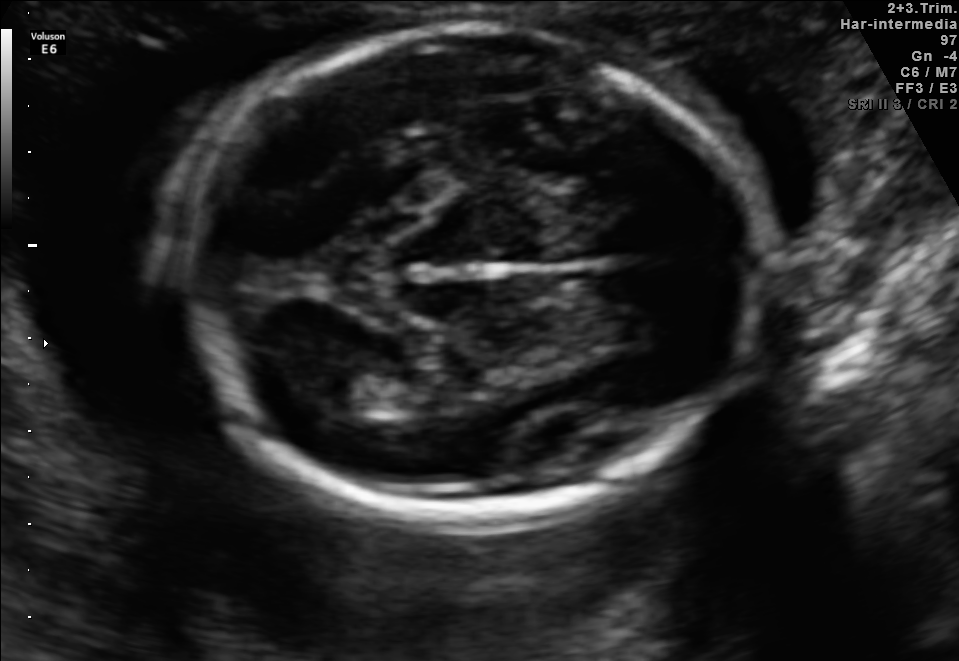
Fetal brain, trans-thalamic plane. Where is the lateral ventricle?

Lateral ventricle bounding box: [318,367,414,419]